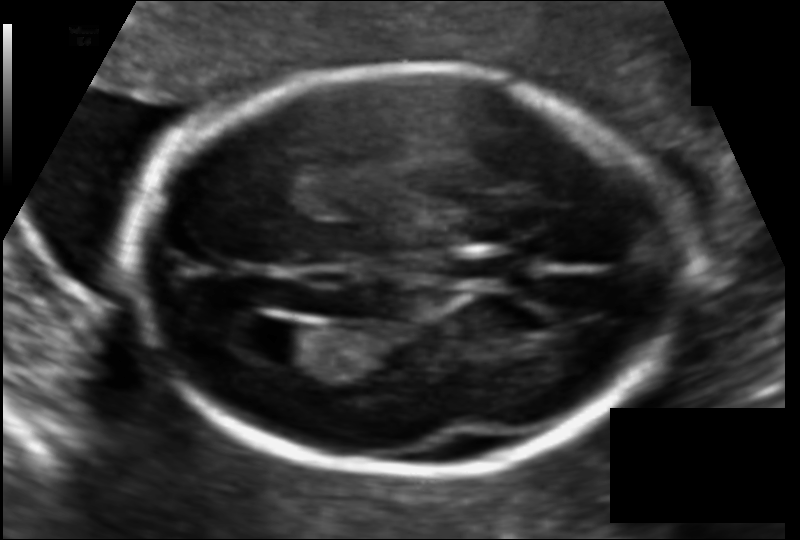
Fetal head ultrasound. Image width: 89.2 mm. Give [x1,y1,x2,y2] bounding boxes for each visible structure among: fetal head, CSP, LV.

Head: [131,65,676,471]
CSP: [450,252,517,284]
Lateral ventricle: [248,316,323,371]